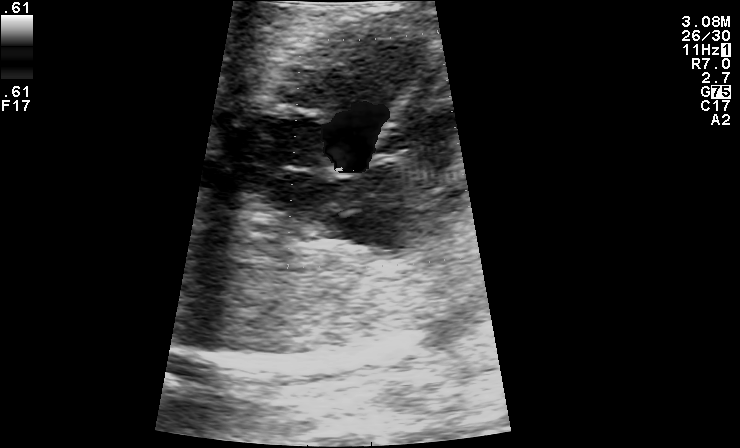
Identify the standard plane in this ultrasound image: fetal abdomen, fetal brain, fetal femur, fetal thorax, maternal cervix, or other. If it's fetal brain and one of the three standard brain planes (trans-thalamic, trans-cerebellum, trans-ventricular), name which.

Other